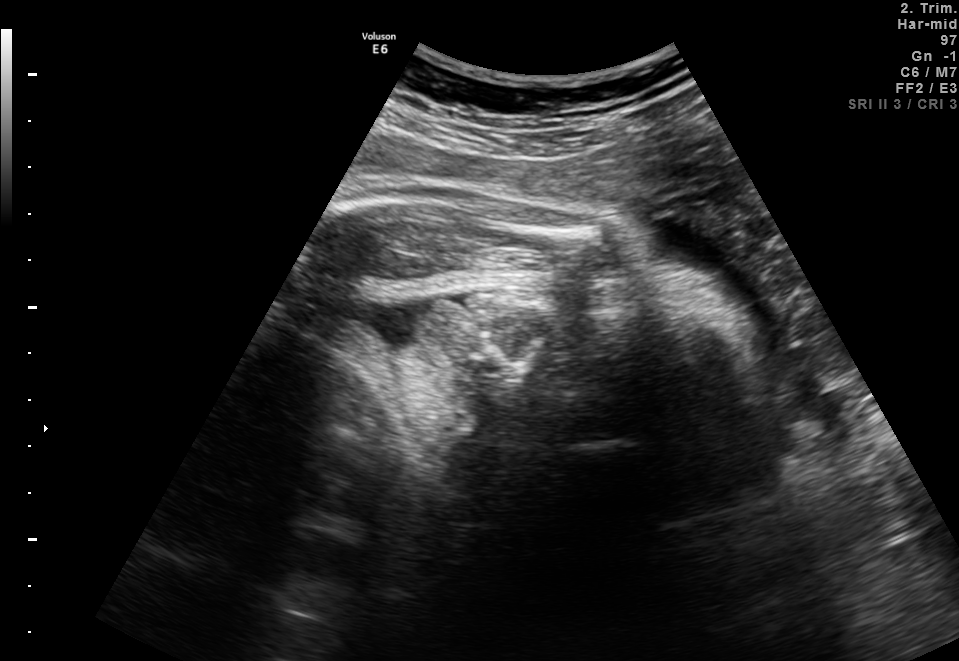
This is a 2D ultrasound frame. Does it show fetal abdomen, fetal brain, fetal femur, fetal thorax, maternal cervix, or other? If it's fetal brain and one of the three standard brain planes (trans-thalamic, trans-cerebellum, trans-ventricular), name which.

Other